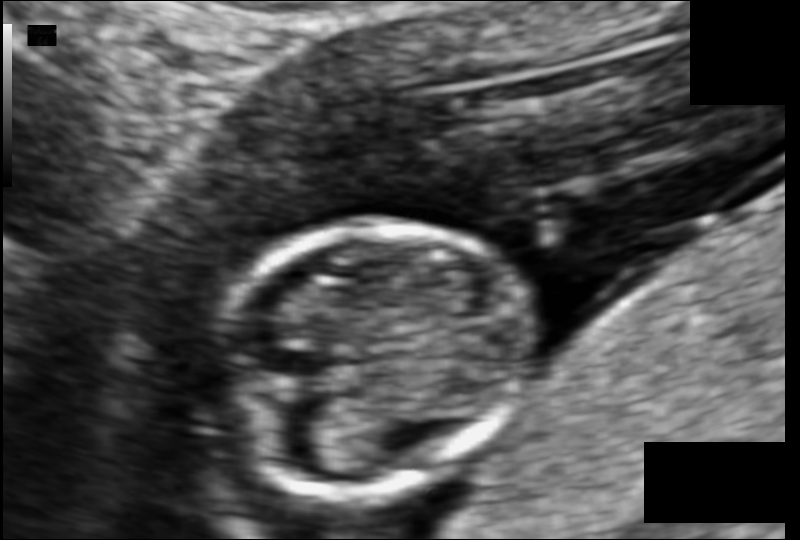
What is the fetal head circumference? Image width is 62.1 mm.

73.7 mm